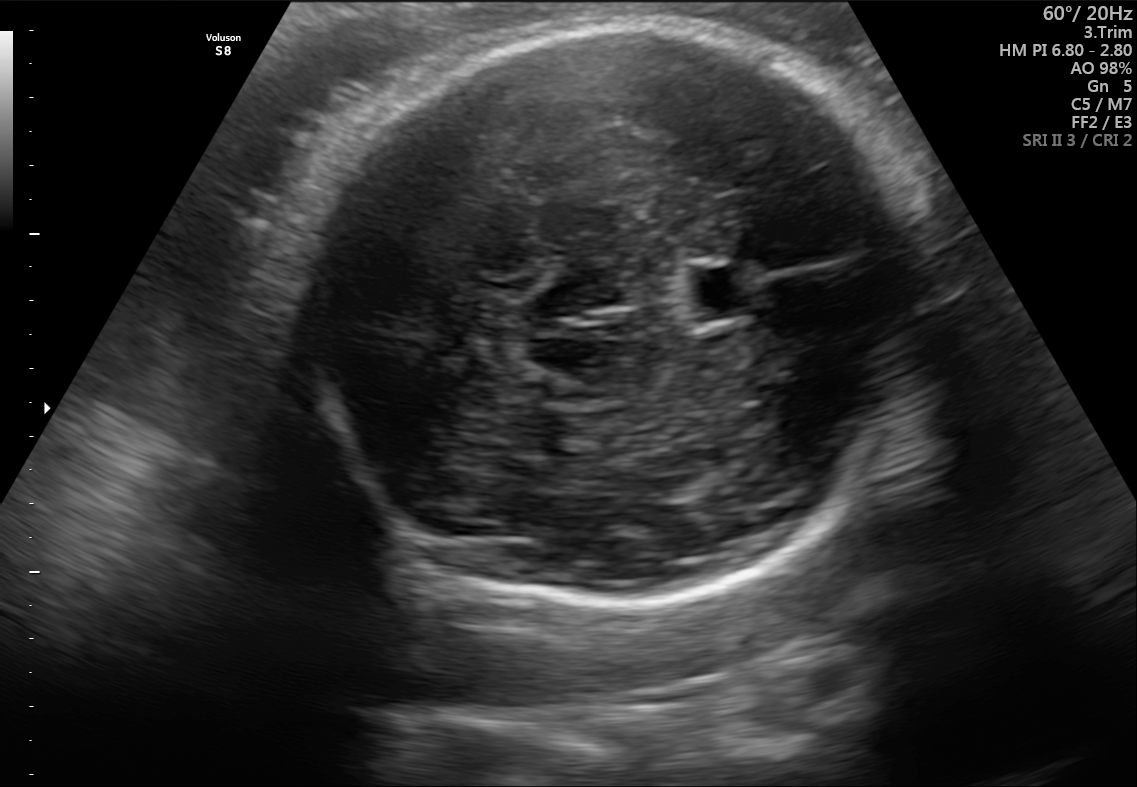
In this fetal brain, trans-thalamic plane, give the bounding box of the cavum septum pellucidum.

[682,260,767,325]